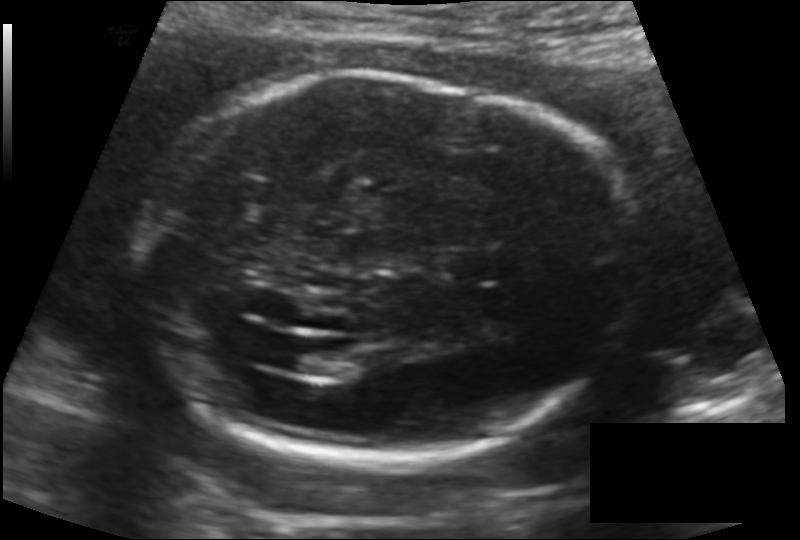
Fetal head ultrasound. Image width: 117.5 mm. Locate the fetal head and, if visible, the cavum septum pellucidum (CSP) and lateral ventricle (LV). Give bounding boxes as [x1,y1,x2,y2].

Head: [143,76,627,462]
CSP: [441,248,503,282]
Lateral ventricle: [288,340,351,378]